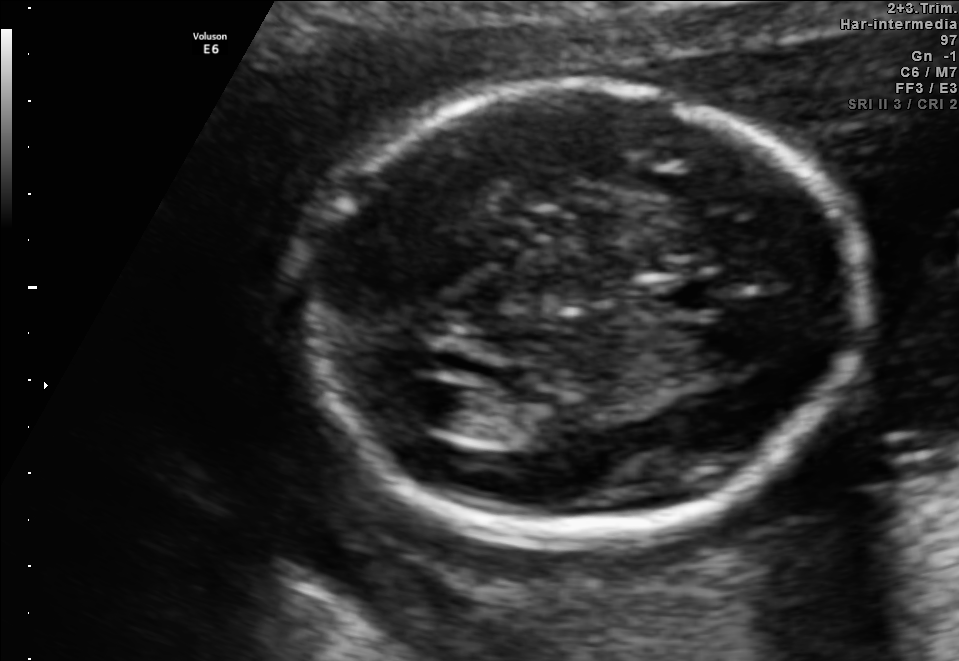
Fetal brain, trans-ventricular plane. Where is the lateral ventricle?

Lateral ventricle bounding box: [383,368,476,436]